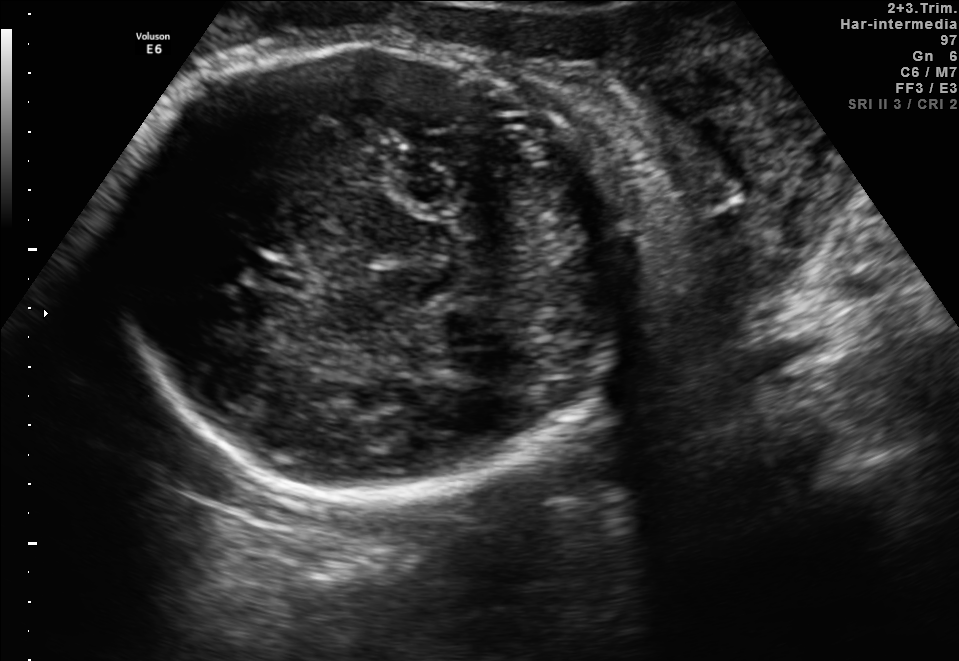
Fetal brain, trans-thalamic plane. Locate the fetal head and, if visible, the cavum septum pellucidum (CSP) and lateral ventricle (LV). Give bounding boxes as [x1,y1,x2,y2].

Head: [108,38,641,489]
CSP: [243,247,316,296]
Lateral ventricle: [455,349,516,381]